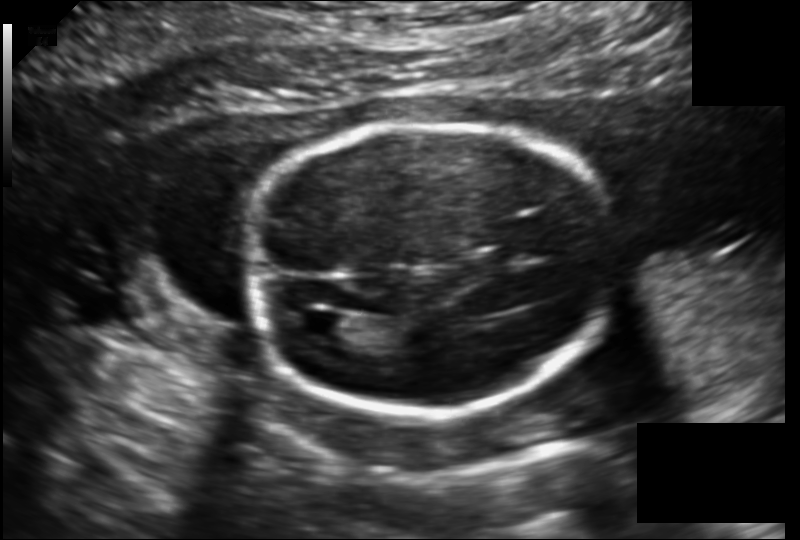
Fetal head ultrasound. Image width: 119.0 mm. Give [x1,y1,x2,y2] bounding boxes for each visible structure among: fetal head, CSP, LV.

Head: [252,123,613,413]
Lateral ventricle: [297,308,351,344]